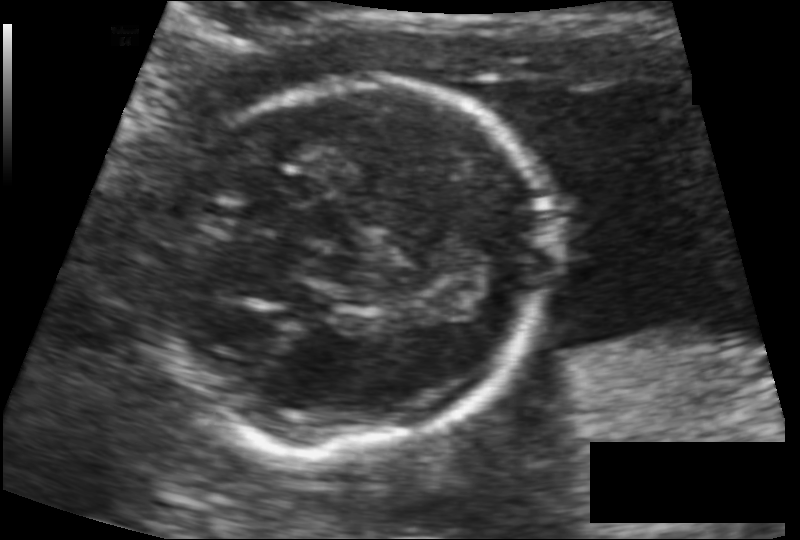
Estimate the fetal head circumference from this 2D ultrasound.

Head circumference: 123.2 mm (image width 79.7 mm).